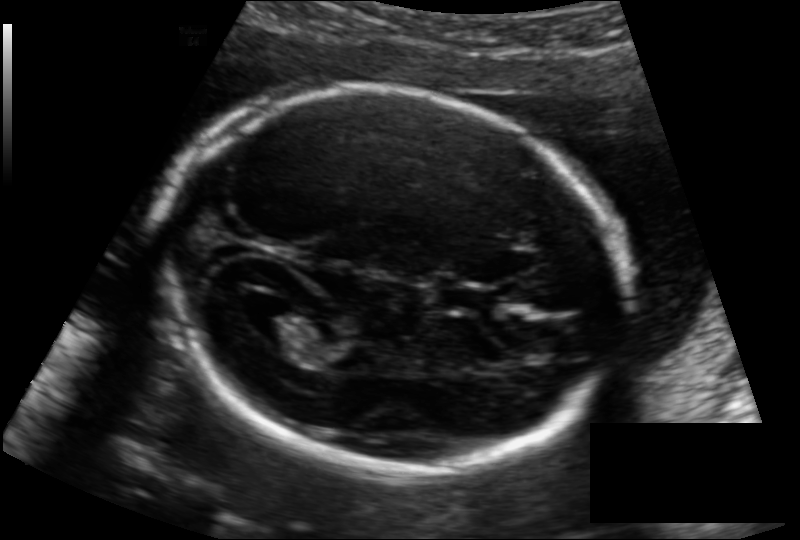
What is the fetal head circumference? Image width is 106.5 mm.

180.8 mm